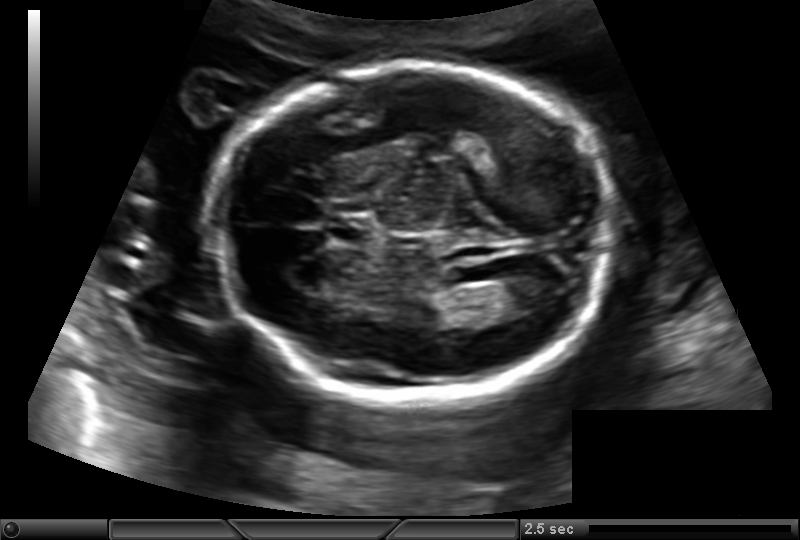
Fetal head ultrasound. Image width: 116.2 mm. Locate the cavum septum pellucidum.

CSP: [327,216,376,246]